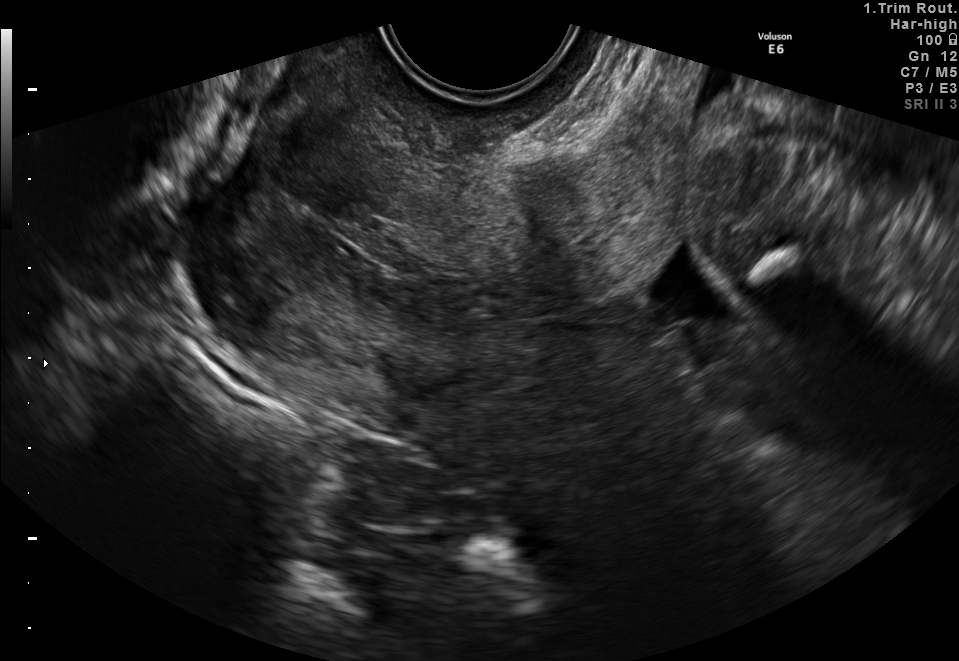
Classify this ultrasound image as one of these — fetal abdomen, fetal brain, fetal femur, fetal thorax, maternal cervix, or other. If it's fetal brain and one of the three standard brain planes (trans-thalamic, trans-cerebellum, trans-ventricular), name which.

Maternal cervix